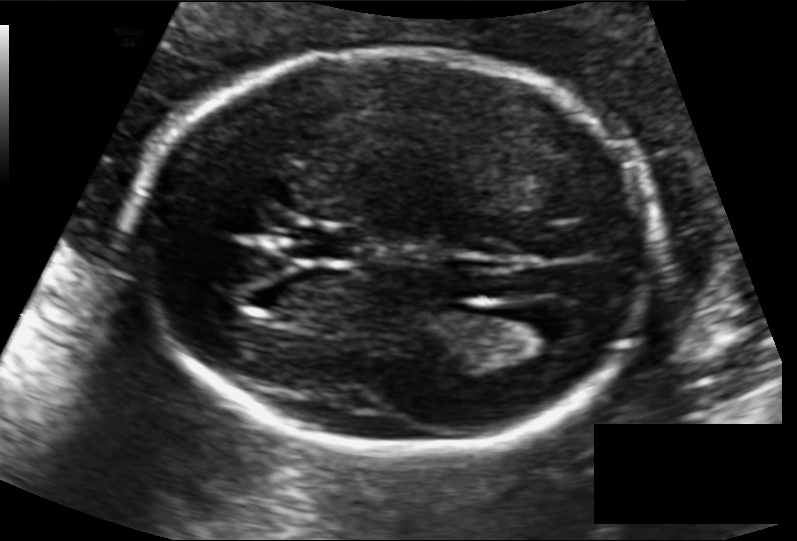
Fetal head ultrasound. Image width: 94.0 mm. Where is the cavum septum pellucidum?

CSP bounding box: [289,226,356,260]